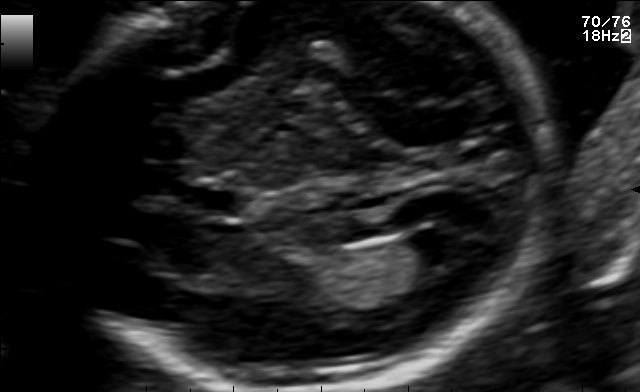
Fetal brain, trans-ventricular plane. Where is the cavum septum pellucidum?

CSP bounding box: [191,191,241,216]